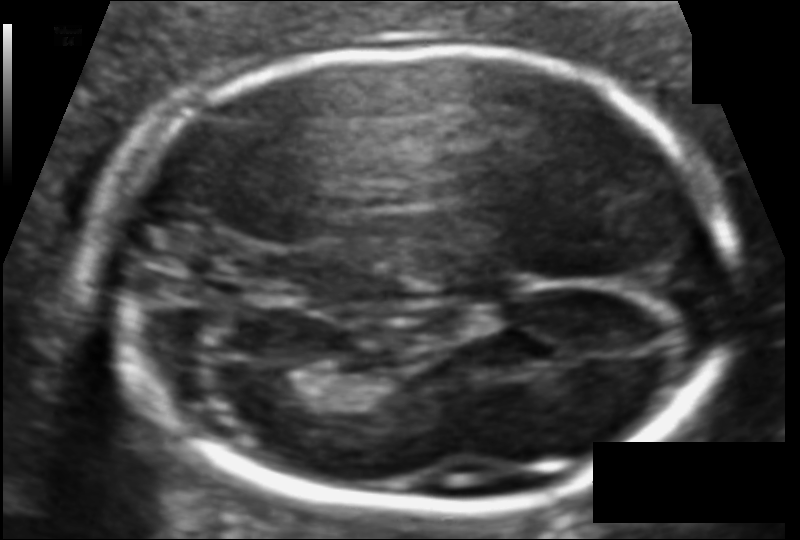
Fetal head ultrasound. Image width: 76.5 mm. Locate the fetal head.

Head: [97,49,730,509]